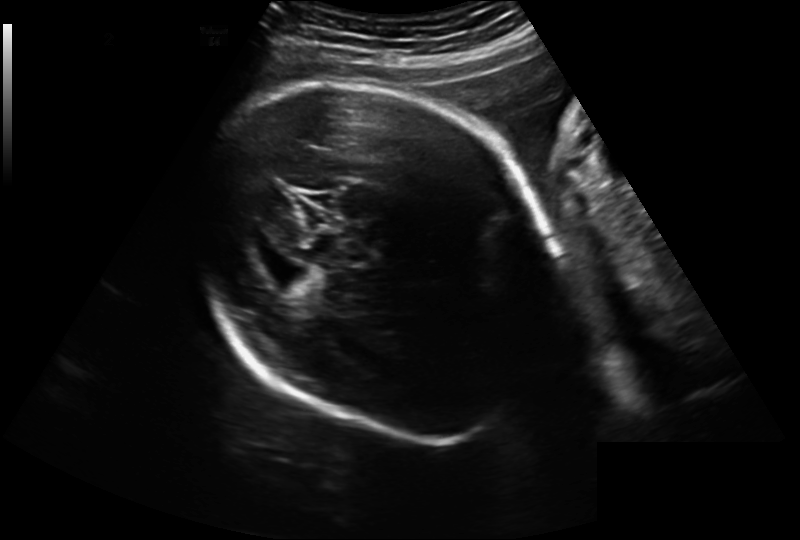
Measure the fetal head circumference shown in this ultrasound image. Image width: 192.7 mm.

Head circumference: 280.5 mm.